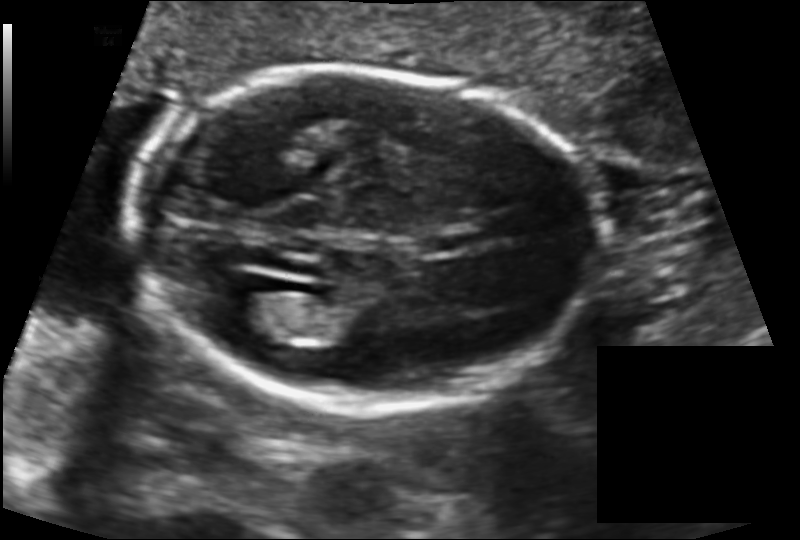
Fetal head ultrasound. Image width: 105.0 mm. Locate the fetal head.

Head: [133,73,604,410]